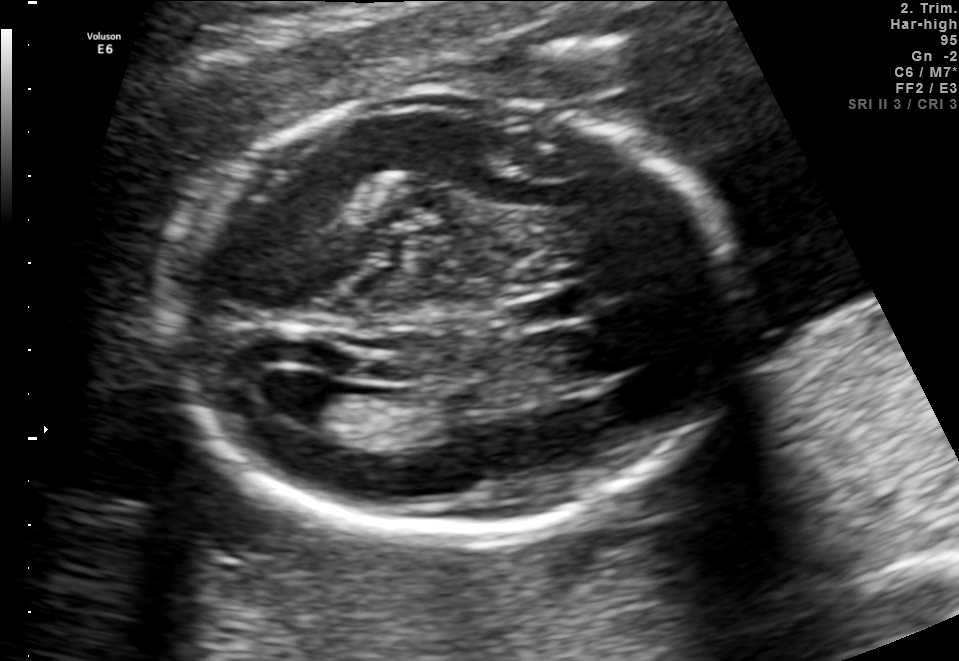
In this fetal brain, trans-ventricular plane, give the bounding box of the fetal head.

[156,85,757,546]